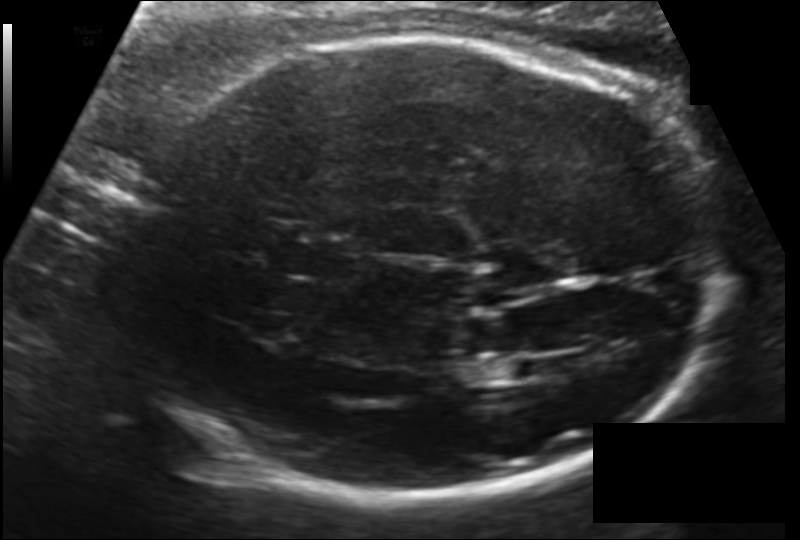
In this fetal head ultrasound, give the bounding box of the lateral ventricle. Image width: 120.6 mm.

[510,353,556,384]